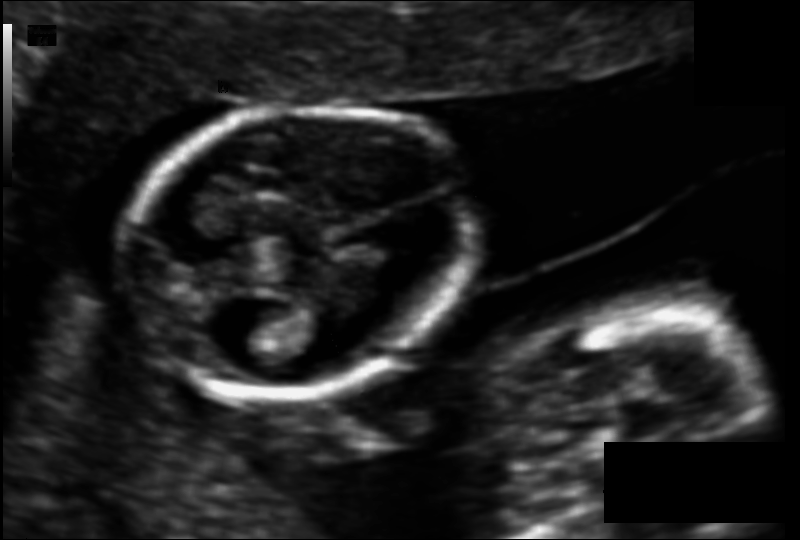
In this fetal head ultrasound, give the bounding box of the fetal head. Image width: 76.3 mm.

[123,105,474,395]